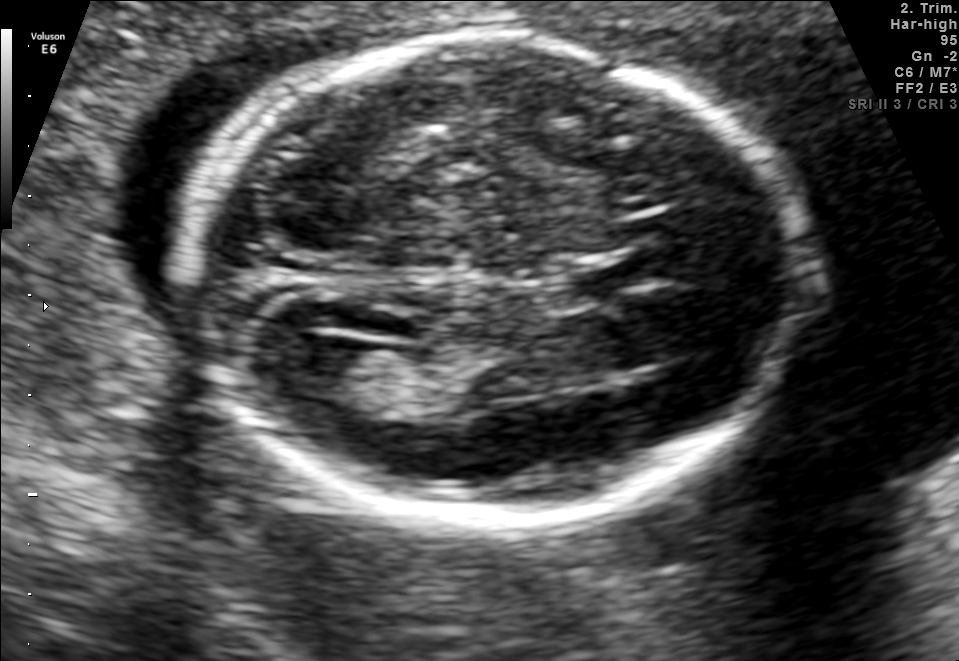
Which standard ultrasound plane is shown: fetal abdomen, fetal brain, fetal femur, fetal thorax, maternal cervix, or other? If it's fetal brain and one of the three standard brain planes (trans-thalamic, trans-cerebellum, trans-ventricular), name which.

Fetal brain (trans-ventricular plane)